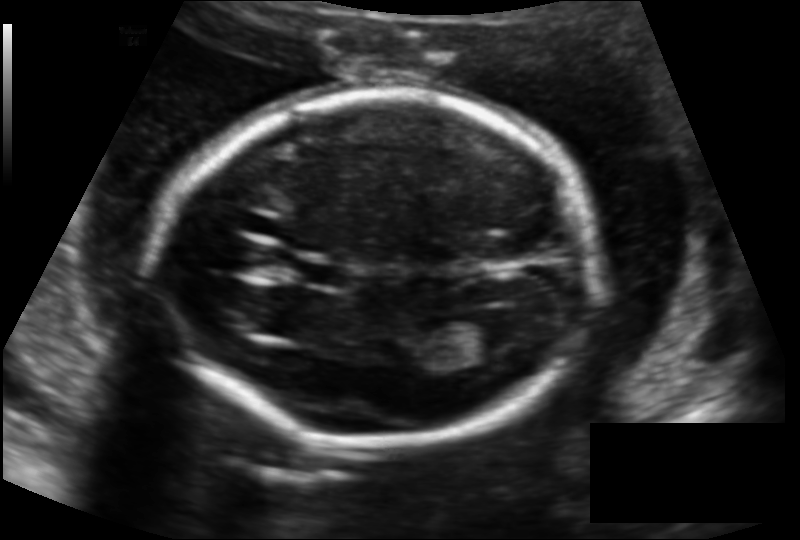
Fetal head ultrasound. Image width: 108.6 mm. Locate the lateral ventricle.

Lateral ventricle: [457,306,528,359]